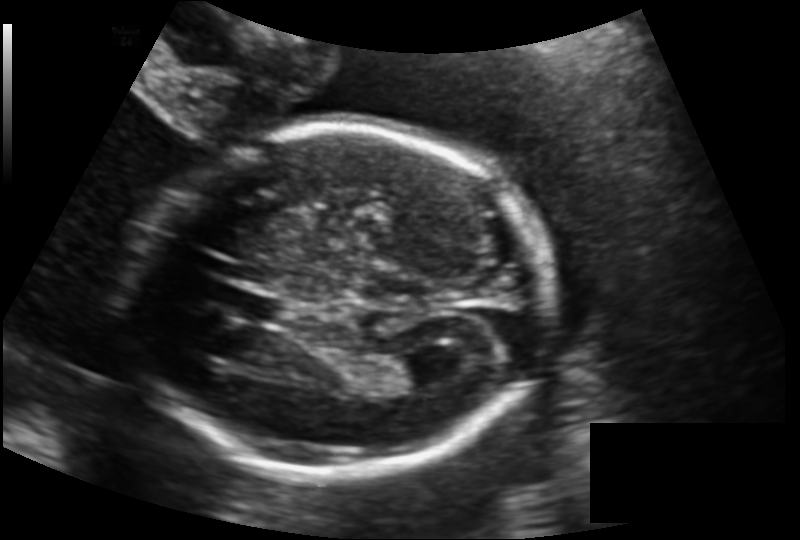
In this fetal head ultrasound, give bounding boxes for the head outline, cavum septum pellucidum (CSP), and lateral ventricle (LV), where visible. Image width: 117.2 mm.

Head: [134,125,547,474]
CSP: [225,284,291,330]
Lateral ventricle: [385,350,446,390]